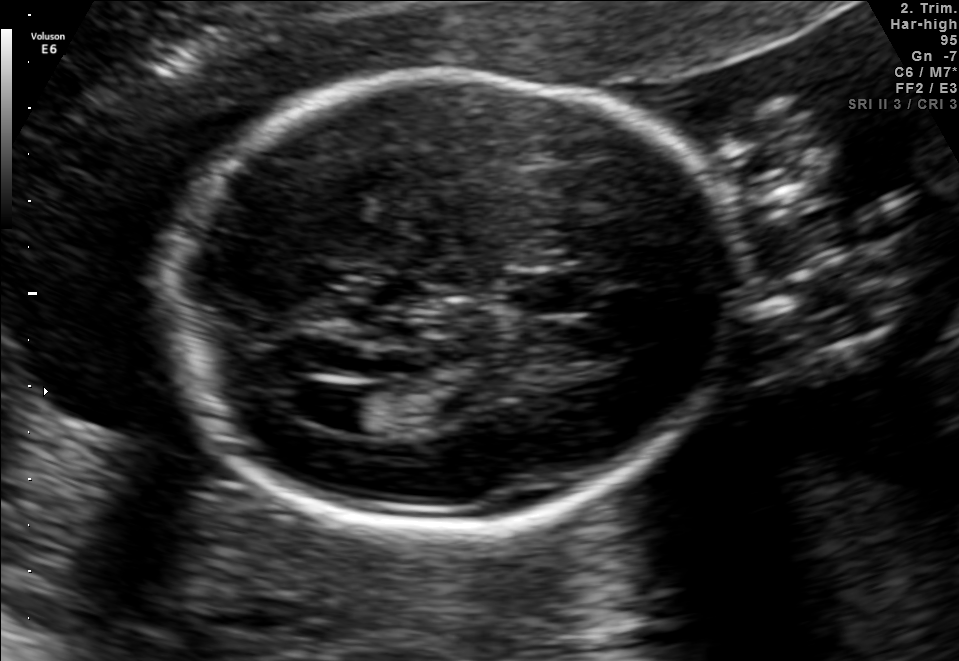
Fetal brain, trans-ventricular plane. Where is the lateral ventricle?

Lateral ventricle bounding box: [272,372,379,436]